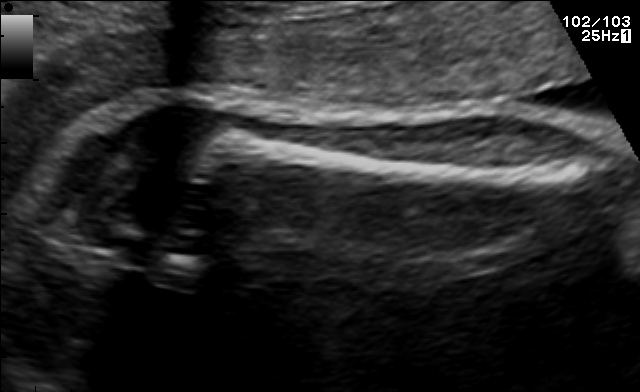
Classify this ultrasound image as one of these — fetal abdomen, fetal brain, fetal femur, fetal thorax, maternal cervix, or other. If it's fetal brain and one of the three standard brain planes (trans-thalamic, trans-cerebellum, trans-ventricular), name which.

Fetal femur